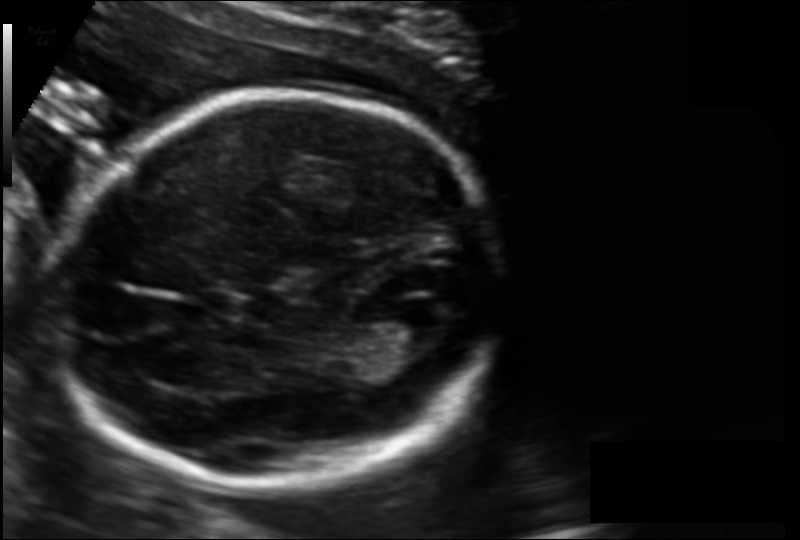
What is the fetal head circumference? Image width is 102.4 mm.

173.8 mm